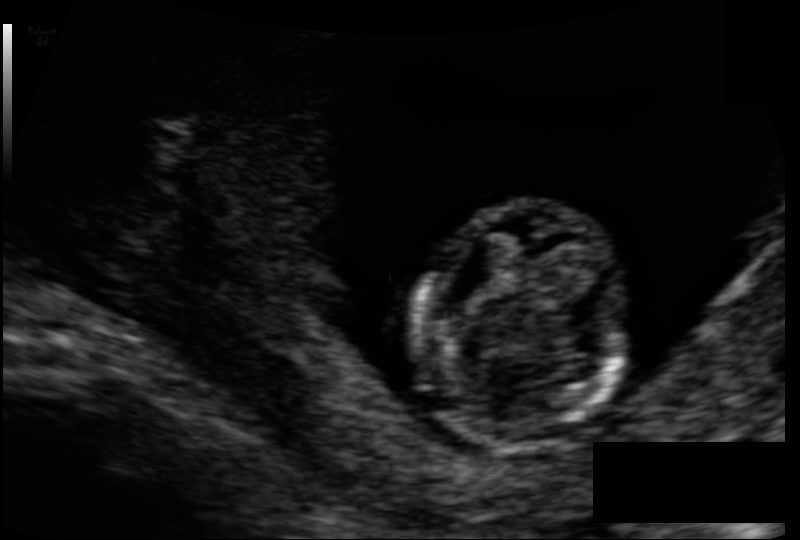
Fetal head ultrasound. Image width: 76.4 mm. Locate the fetal head.

Head: [416,204,626,444]